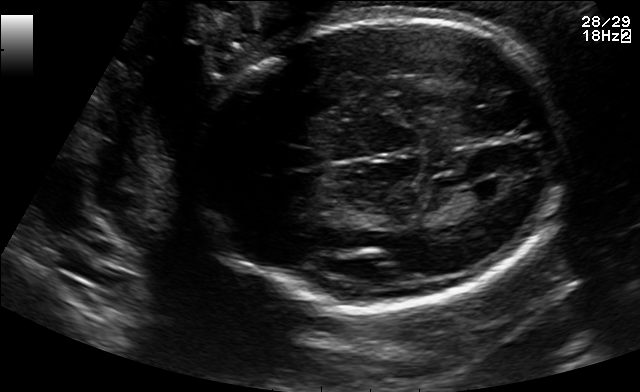
Fetal brain, trans-ventricular plane. Locate the fetal head.

Head: [200,14,574,310]